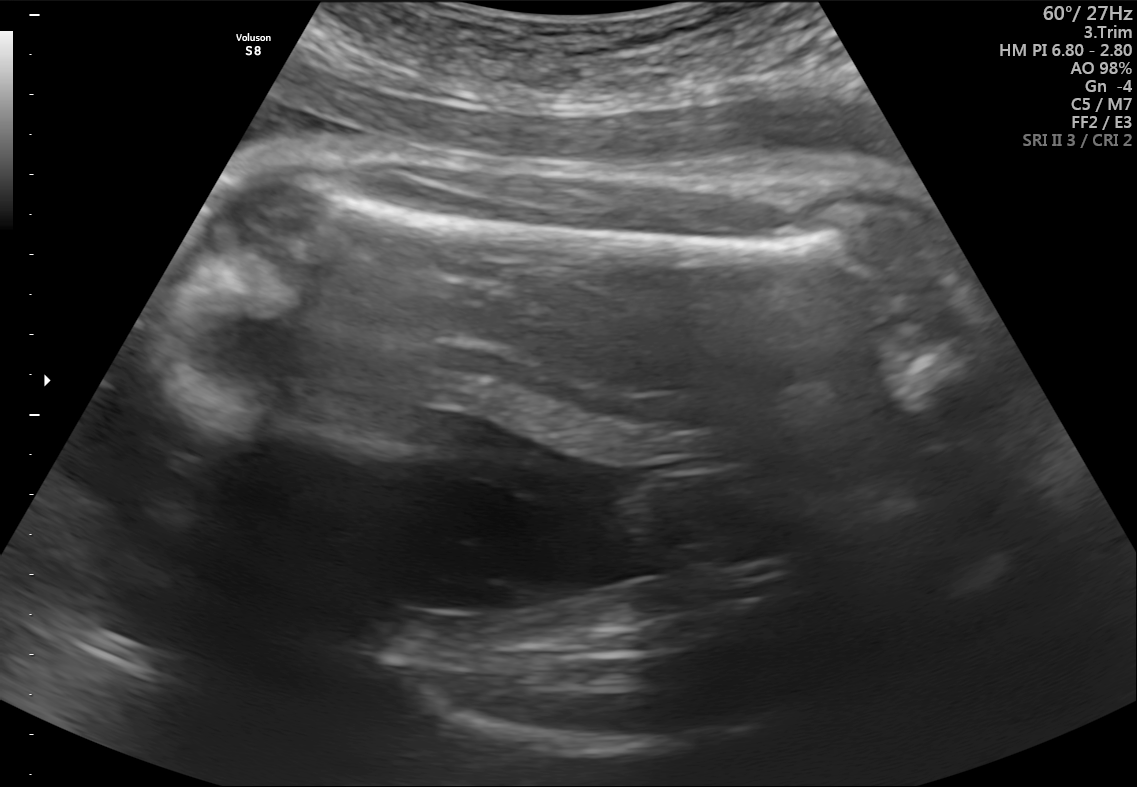
This is a 2D ultrasound frame. Does it show fetal abdomen, fetal brain, fetal femur, fetal thorax, maternal cervix, or other? If it's fetal brain and one of the three standard brain planes (trans-thalamic, trans-cerebellum, trans-ventricular), name which.

Fetal femur